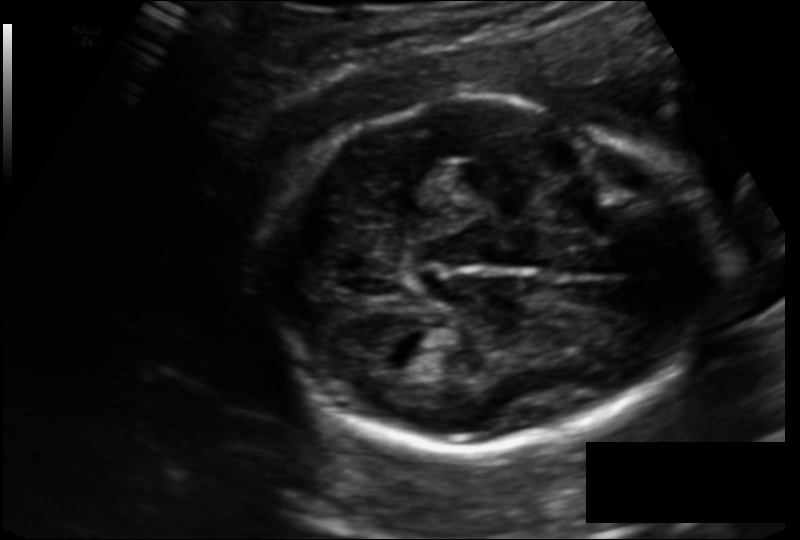
Estimate the fetal head circumference from this 2D ultrasound.

Head circumference: 180.0 mm (image width 107.7 mm).